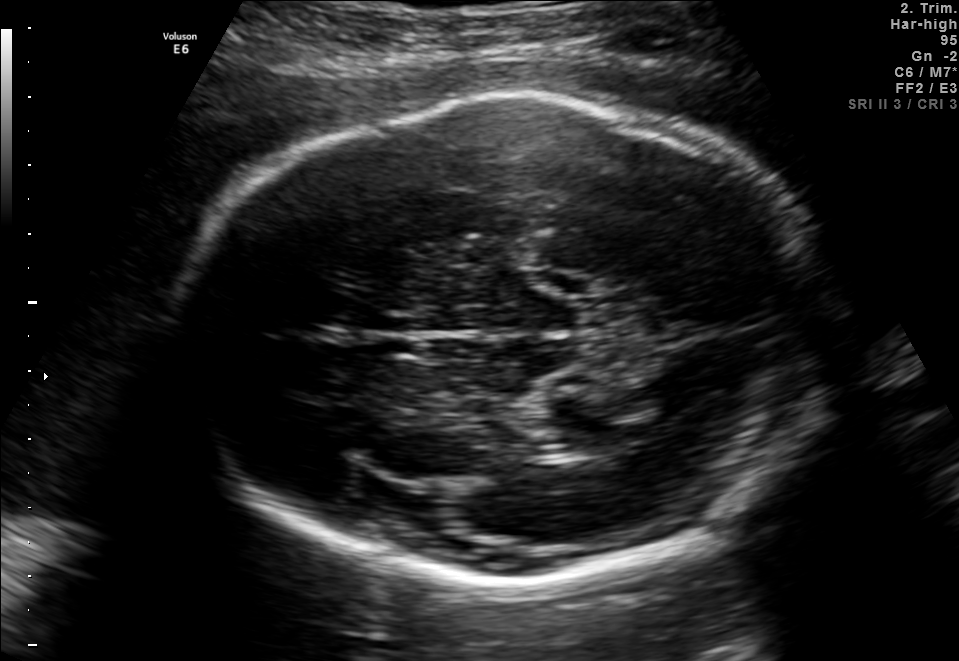
This is a 2D ultrasound frame. Does it show fetal abdomen, fetal brain, fetal femur, fetal thorax, maternal cervix, or other? If it's fetal brain and one of the three standard brain planes (trans-thalamic, trans-cerebellum, trans-ventricular), name which.

Fetal brain (trans-thalamic plane)